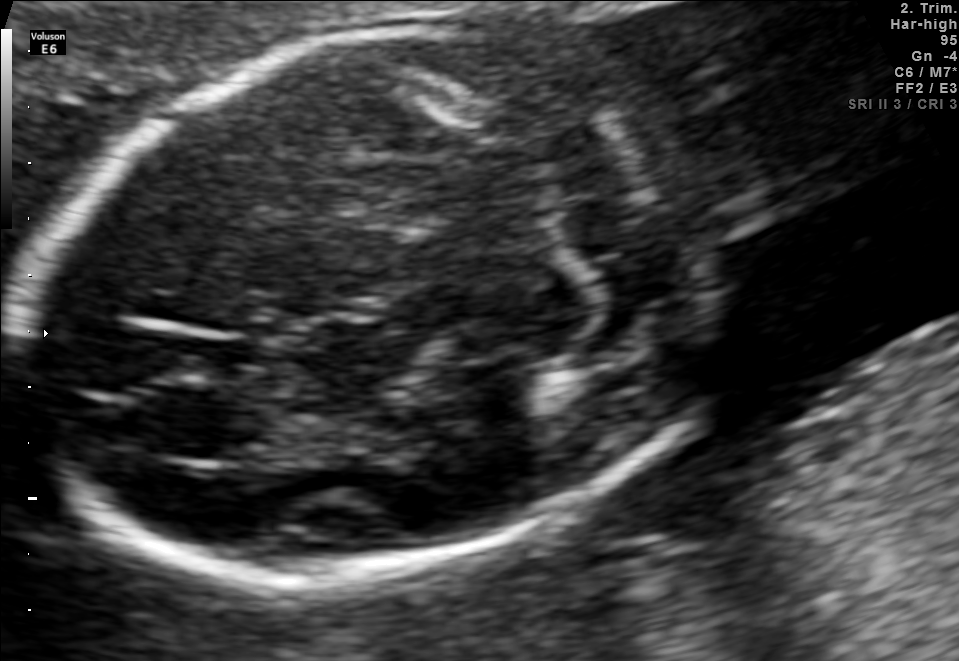
In this fetal brain, trans-cerebellum plane, give bounding boxes for the head outline, cavum septum pellucidum (CSP), and lateral ventricle (LV), where visible.

Head: [24,24,723,581]